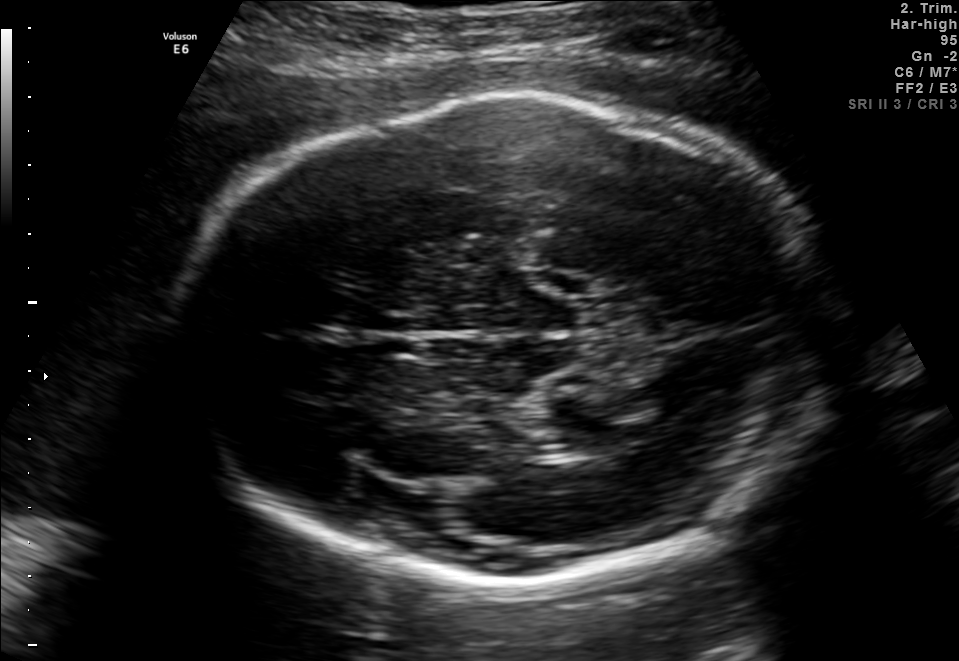
Fetal brain, trans-thalamic plane. Locate the fetal head.

Head: [173,99,832,590]